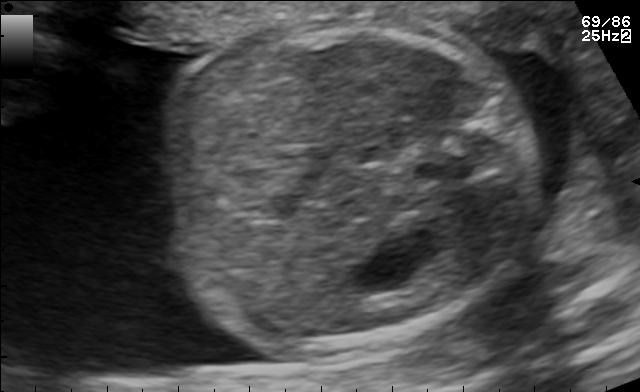
Which standard ultrasound plane is shown: fetal abdomen, fetal brain, fetal femur, fetal thorax, maternal cervix, or other? If it's fetal brain and one of the three standard brain planes (trans-thalamic, trans-cerebellum, trans-ventricular), name which.

Fetal abdomen